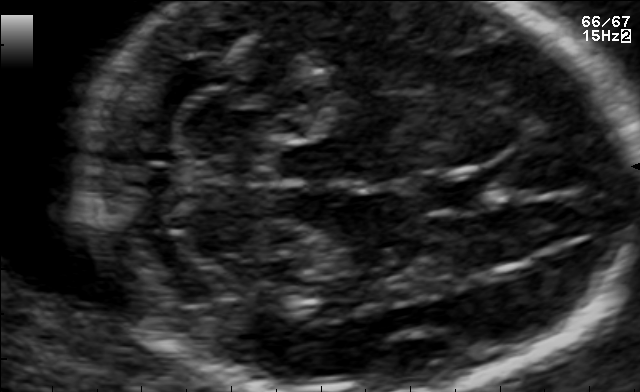
Identify the standard plane in this ultrasound image: fetal abdomen, fetal brain, fetal femur, fetal thorax, maternal cervix, or other. If it's fetal brain and one of the three standard brain planes (trans-thalamic, trans-cerebellum, trans-ventricular), name which.

Fetal brain (trans-cerebellum plane)